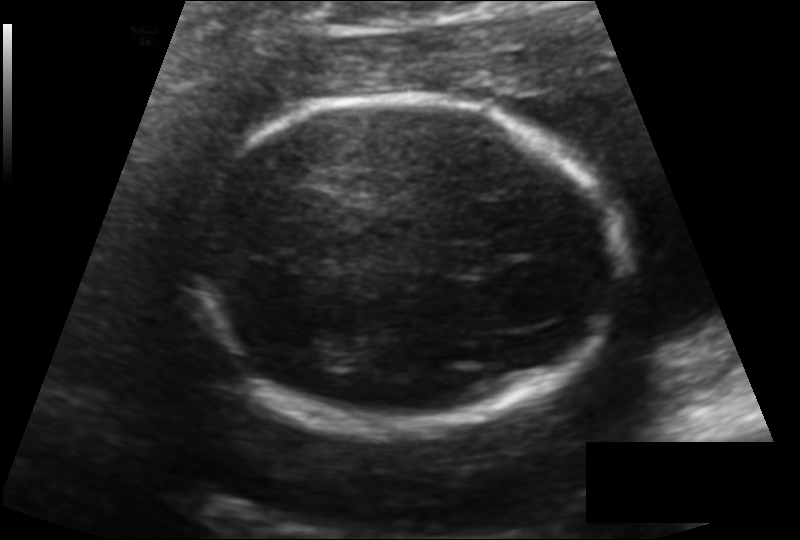
In this fetal head ultrasound, give the bounding box of the fetal head. Image width: 109.0 mm.

[178,99,627,430]